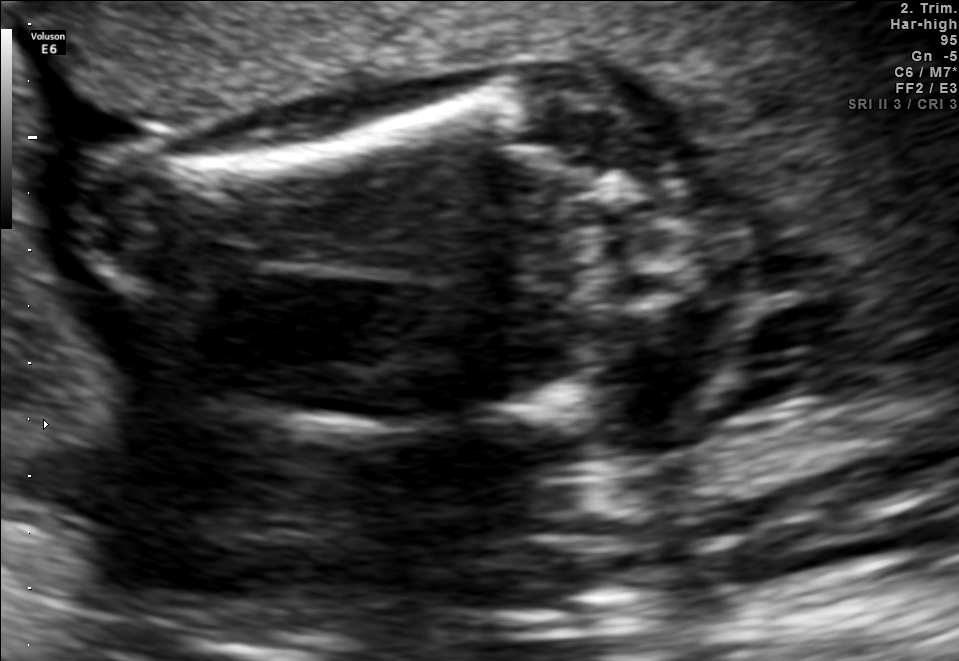
Classify this ultrasound image as one of these — fetal abdomen, fetal brain, fetal femur, fetal thorax, maternal cervix, or other. If it's fetal brain and one of the three standard brain planes (trans-thalamic, trans-cerebellum, trans-ventricular), name which.

Fetal femur